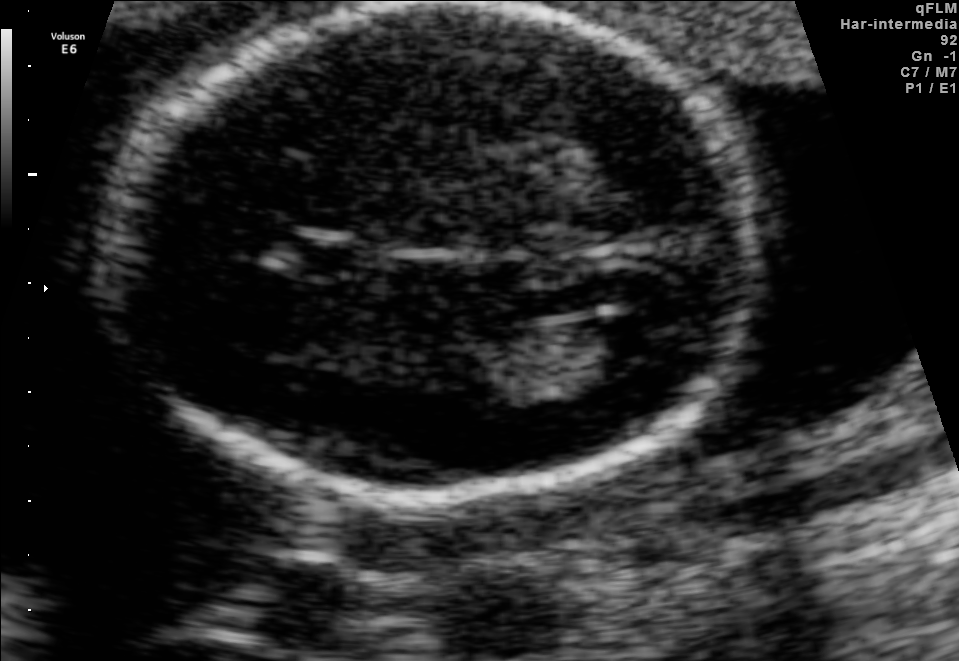
In this fetal brain, trans-ventricular plane, give the bounding box of the lateral ventricle.

[577,301,677,376]